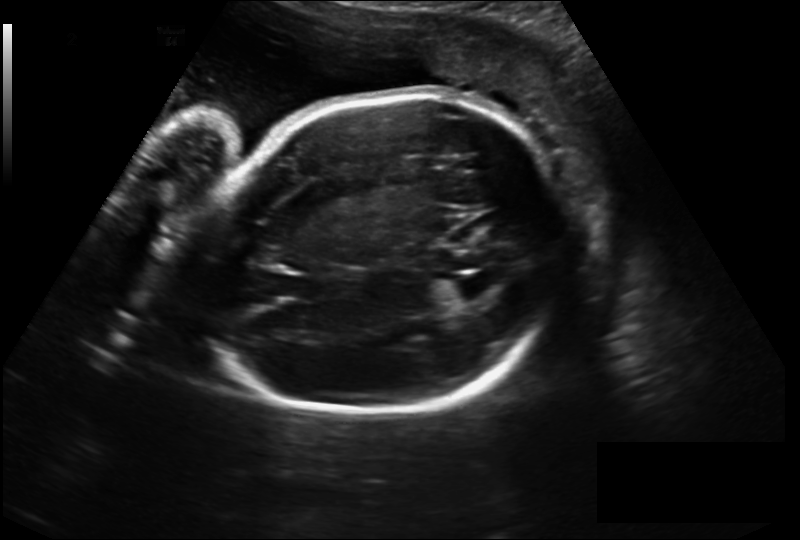
What is the fetal head circumference? Image width is 184.2 mm.

258.1 mm